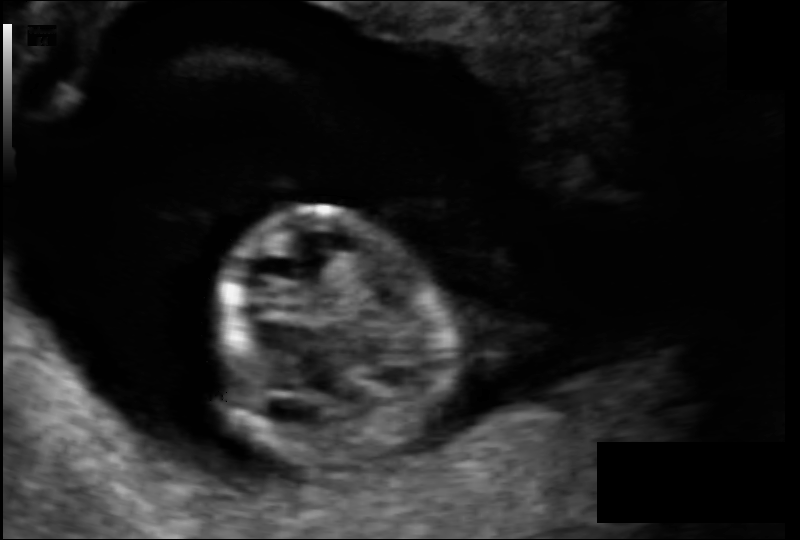
In this fetal head ultrasound, give bounding boxes for the head outline, cavum septum pellucidum (CSP), and lateral ventricle (LV), where visible. Image width: 78.9 mm.

Head: [213,208,450,465]